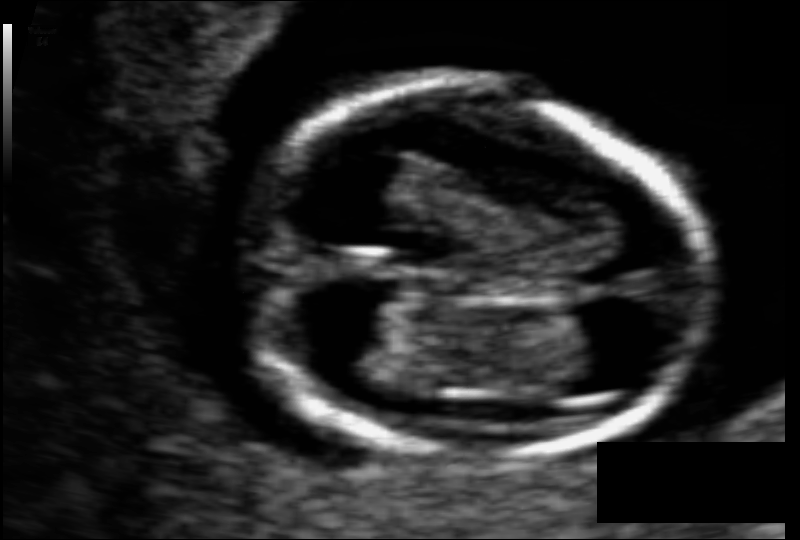
Fetal head ultrasound. Image width: 50.4 mm. Where is the fetal head?

Head bounding box: [244,83,706,459]